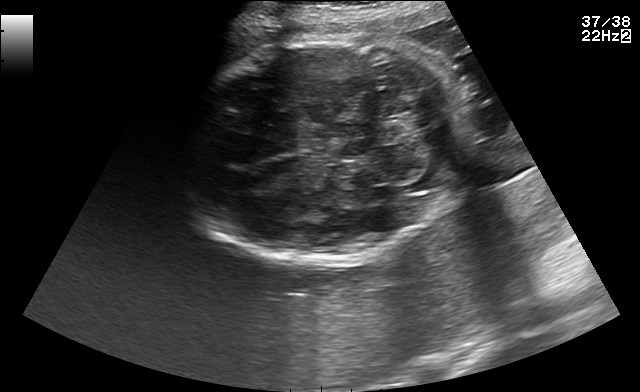
This is a 2D ultrasound frame. Does it show fetal abdomen, fetal brain, fetal femur, fetal thorax, maternal cervix, or other? If it's fetal brain and one of the three standard brain planes (trans-thalamic, trans-cerebellum, trans-ventricular), name which.

Fetal brain (trans-cerebellum plane)